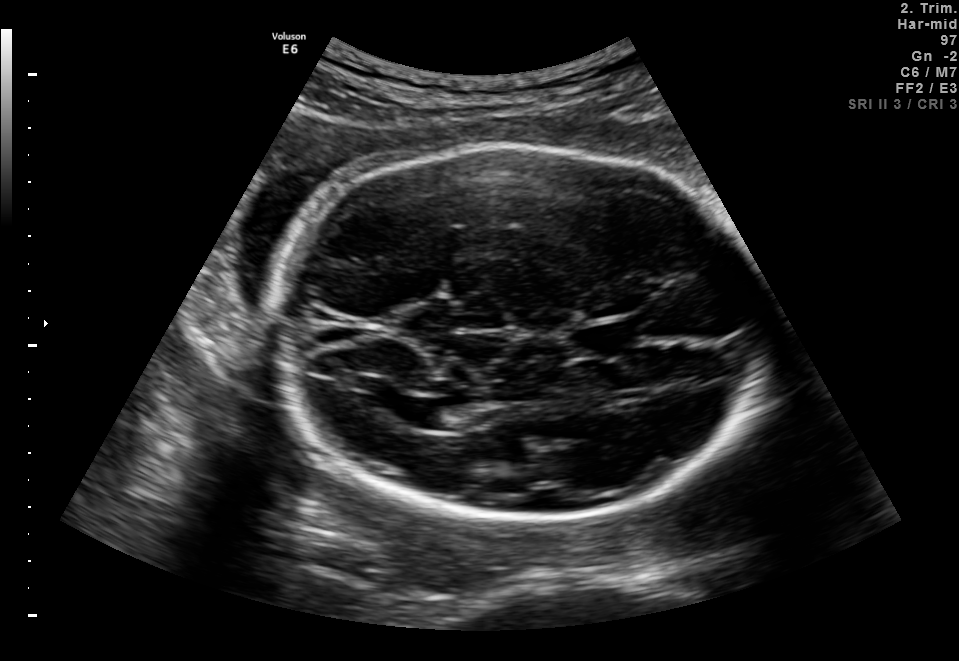
Fetal brain, trans-ventricular plane. Give [x1,y1,x2,y2] bounding boxes for each visible structure among: fetal head, CSP, LV.

Head: [268,142,773,529]
Lateral ventricle: [391,395,442,430]